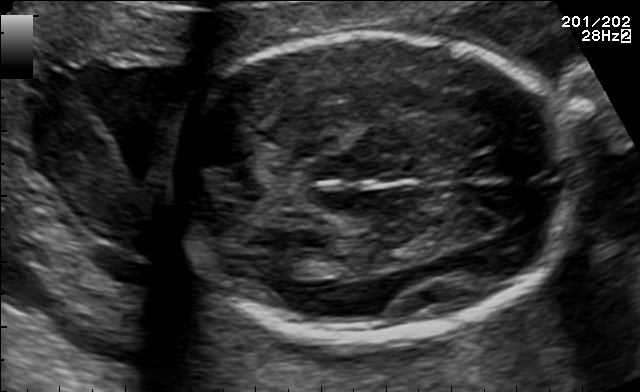
In this fetal brain, trans-thalamic plane, give the bounding box of the fetal head.

[163,34,575,338]